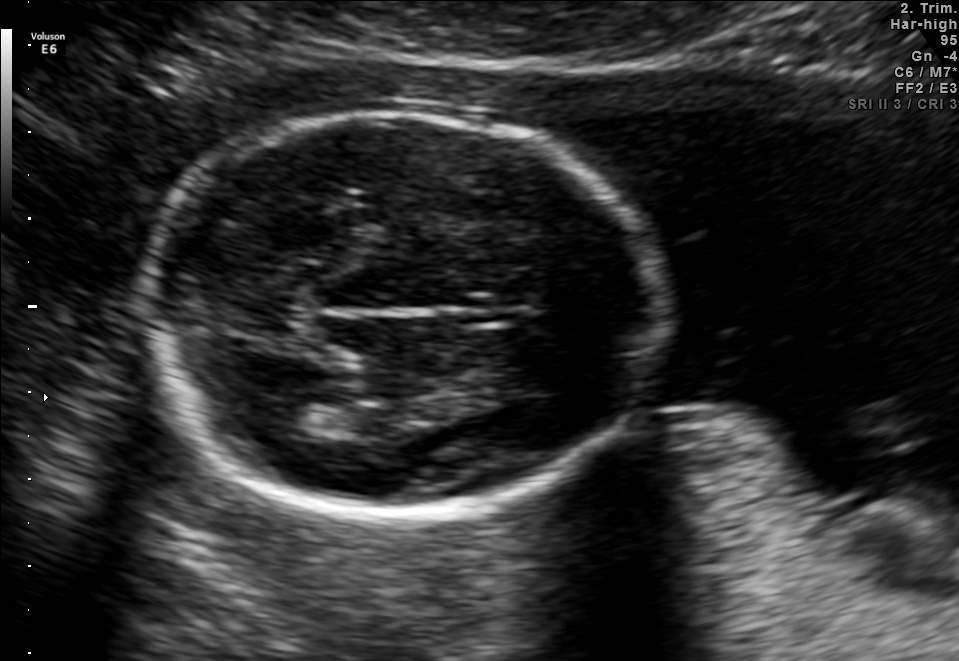
Fetal brain, trans-thalamic plane. Give [x1,y1,x2,y2] bounding boxes for each visible structure among: fetal head, CSP, LV.

Head: [133,110,662,517]
Lateral ventricle: [261,396,319,439]